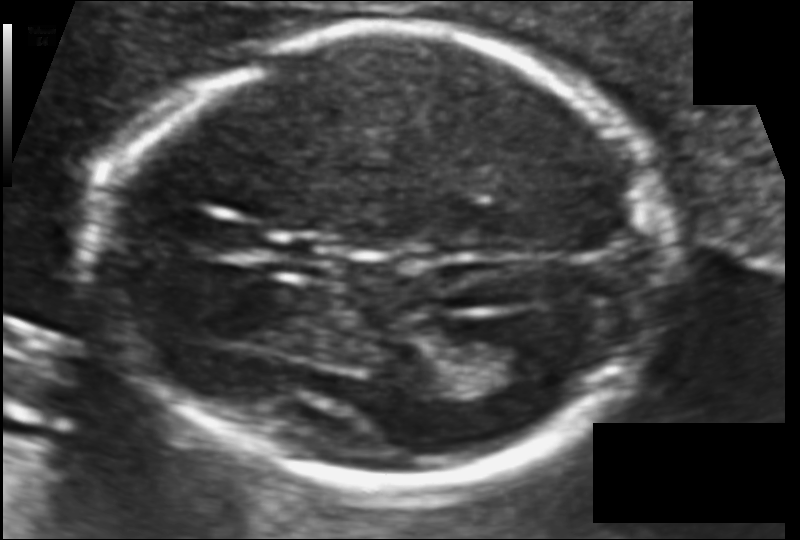
Fetal head ultrasound. Image width: 78.9 mm. Where is the fetal head?

Head bounding box: [102,28,662,488]